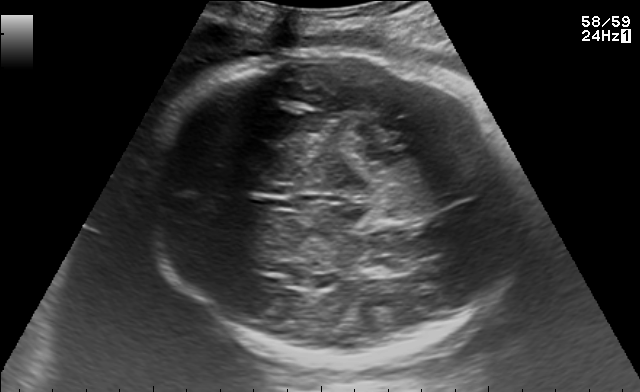
Fetal brain, trans-thalamic plane. Give [x1,y1,x2,y2] bounding boxes for each visible structure among: fetal head, CSP, LV.

Head: [141,45,524,361]
Lateral ventricle: [361,255,407,279]